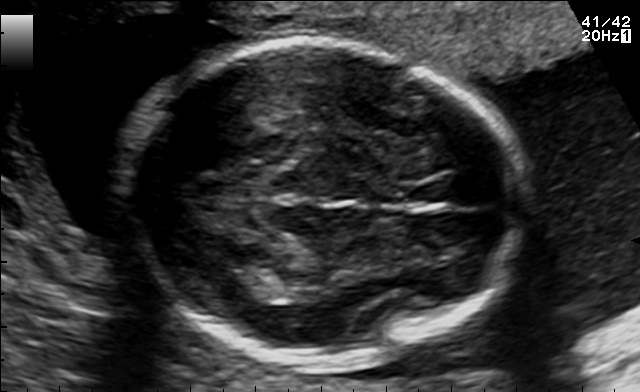
Fetal brain, trans-thalamic plane. Locate the fetal head and, if visible, the cavum septum pellucidum (CSP) and lateral ventricle (LV). Give bounding boxes as [x1,y1,x2,y2].

Head: [119,44,524,362]